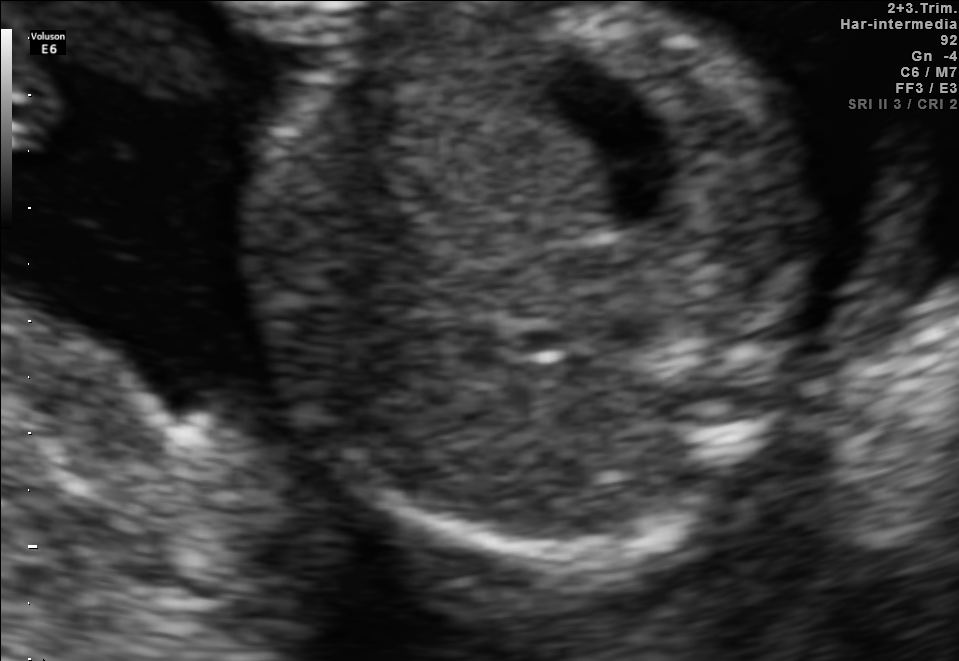
Which standard ultrasound plane is shown: fetal abdomen, fetal brain, fetal femur, fetal thorax, maternal cervix, or other? If it's fetal brain and one of the three standard brain planes (trans-thalamic, trans-cerebellum, trans-ventricular), name which.

Fetal abdomen